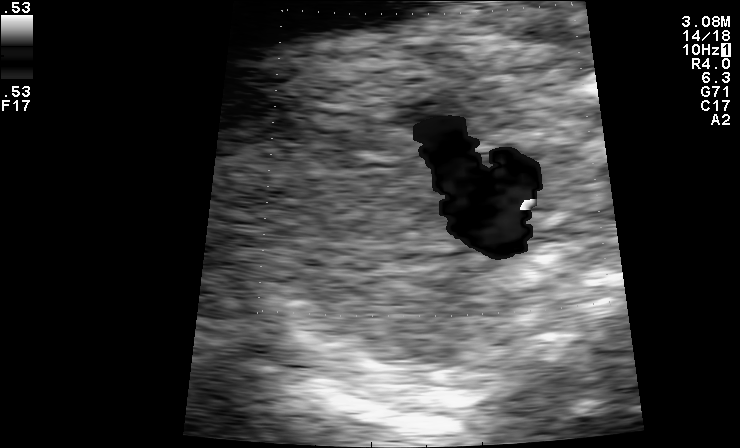
Classify this ultrasound image as one of these — fetal abdomen, fetal brain, fetal femur, fetal thorax, maternal cervix, or other. If it's fetal brain and one of the three standard brain planes (trans-thalamic, trans-cerebellum, trans-ventricular), name which.

Other